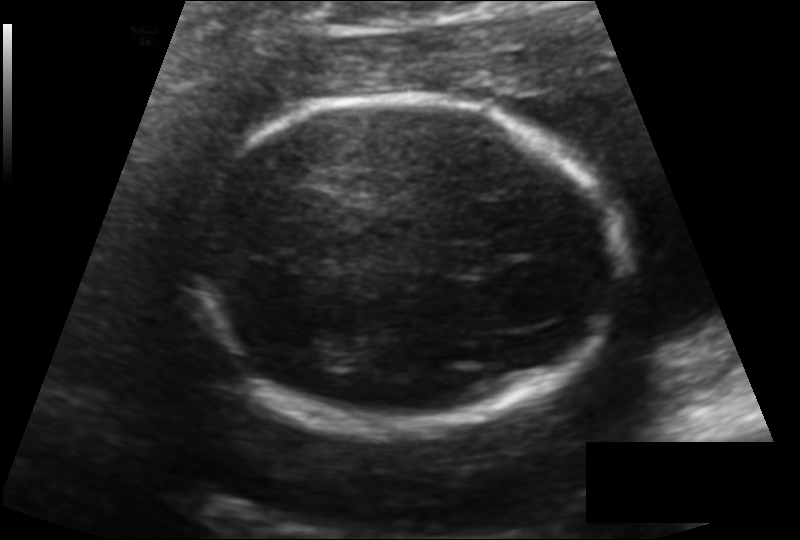
Estimate the fetal head circumference from this 2D ultrasound. Image width: 109.0 mm.

Head circumference: 166.9 mm.